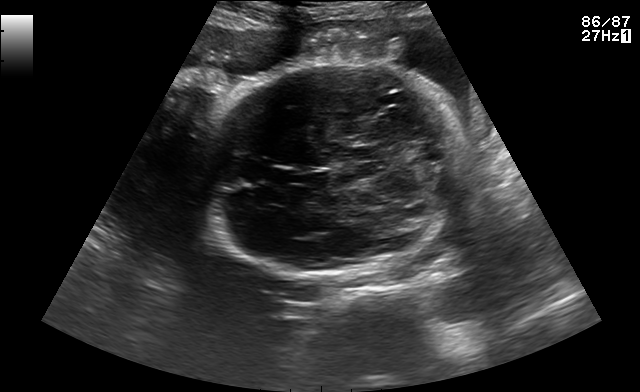
Fetal brain, trans-thalamic plane. Where is the fetal head?

Head bounding box: [198,65,470,278]